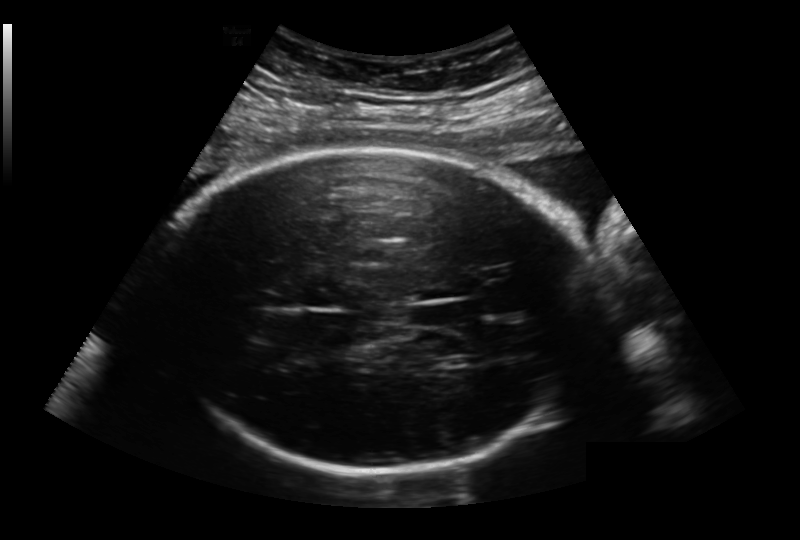
Fetal head ultrasound. Image width: 188.7 mm. Locate the fetal head and, if visible, the cavum septum pellucidum (CSP) and lateral ventricle (LV). Give bounding boxes as [x1,y1,x2,y2].

Head: [147,150,598,473]